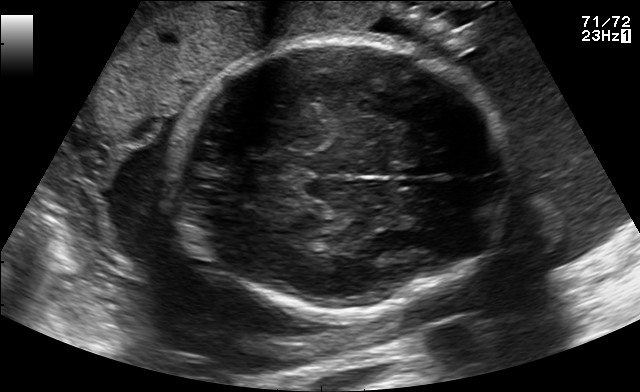
Fetal brain, trans-thalamic plane. Locate the fetal head.

Head: [174,41,509,313]